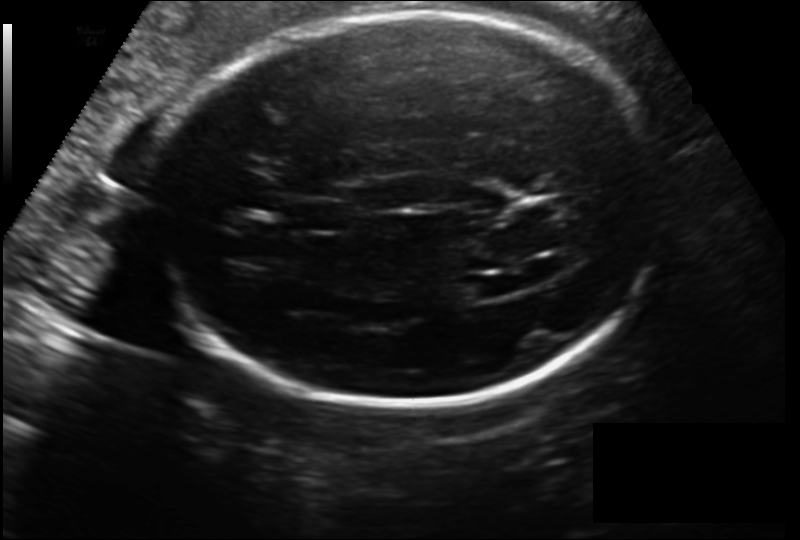
Fetal head ultrasound. Image width: 149.1 mm. Give [x1,y1,x2,y2] bounding boxes for each visible structure among: fetal head, CSP, LV.

Head: [148,14,662,405]
CSP: [291,198,351,235]
Lateral ventricle: [447,274,501,305]